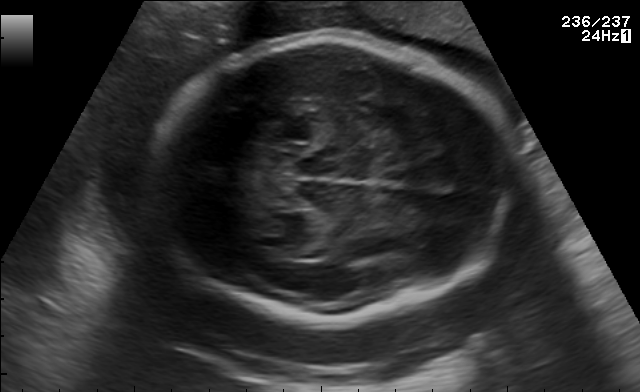
Fetal brain, trans-thalamic plane. Give [x1,y1,x2,y2] bounding boxes for each visible structure among: fetal head, CSP, LV.

Head: [154,35,498,317]